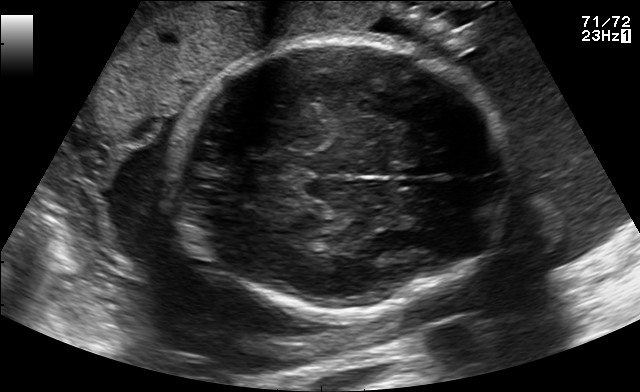
Fetal brain, trans-thalamic plane. Give [x1,y1,x2,y2] bounding boxes for each visible structure among: fetal head, CSP, LV.

Head: [174,41,509,313]